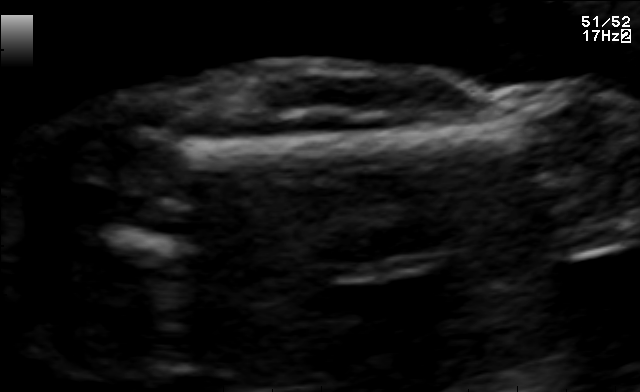
Identify the standard plane in this ultrasound image: fetal abdomen, fetal brain, fetal femur, fetal thorax, maternal cervix, or other. If it's fetal brain and one of the three standard brain planes (trans-thalamic, trans-cerebellum, trans-ventricular), name which.

Fetal femur